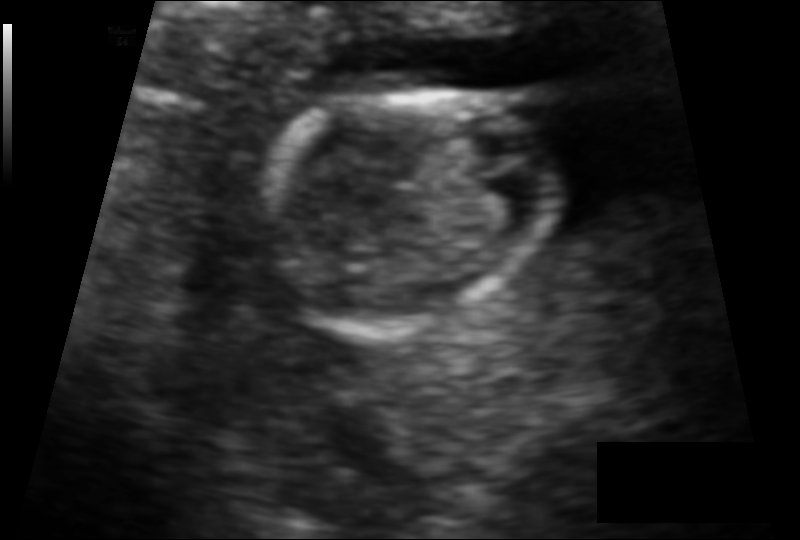
Estimate the fetal head circumference from this 2D ultrasound.

Head circumference: 79.3 mm (image width 73.2 mm).